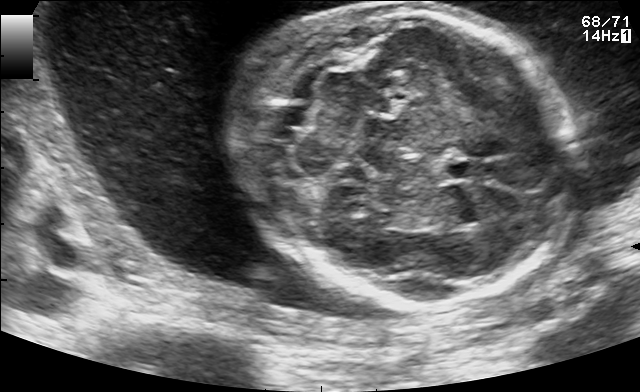
Fetal brain, trans-cerebellum plane. Give [x1,y1,x2,y2] bounding boxes for each visible structure among: fetal head, CSP, LV.

Head: [238,2,579,305]